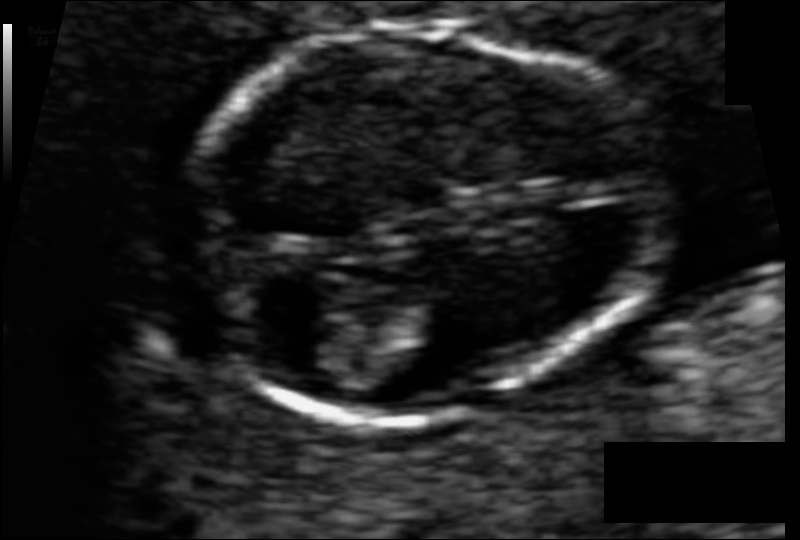
Estimate the fetal head circumference from this 2D ultrasound.

Head circumference: 75.9 mm (image width 43.8 mm).